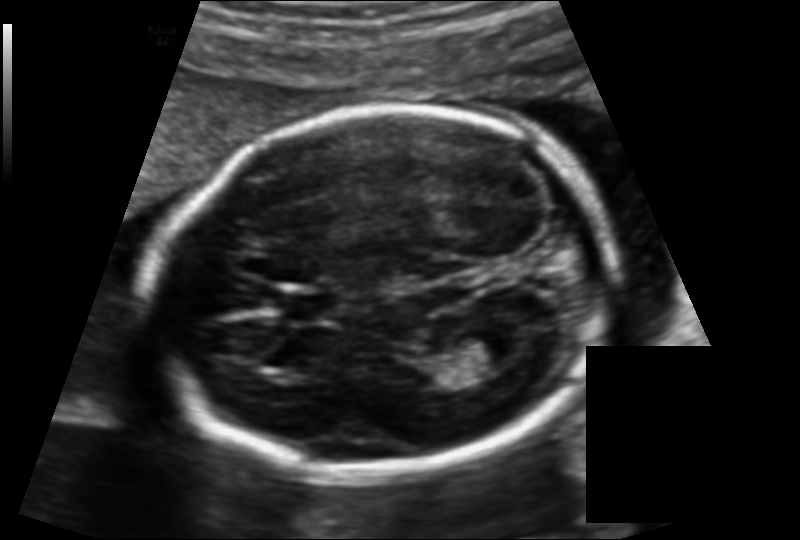
In this fetal head ultrasound, give bounding boxes for the head outline, cavum septum pellucidum (CSP), and lateral ventricle (LV), where visible. Image width: 104.7 mm.

Head: [153,105,615,475]
CSP: [280,291,334,325]
Lateral ventricle: [450,315,530,382]